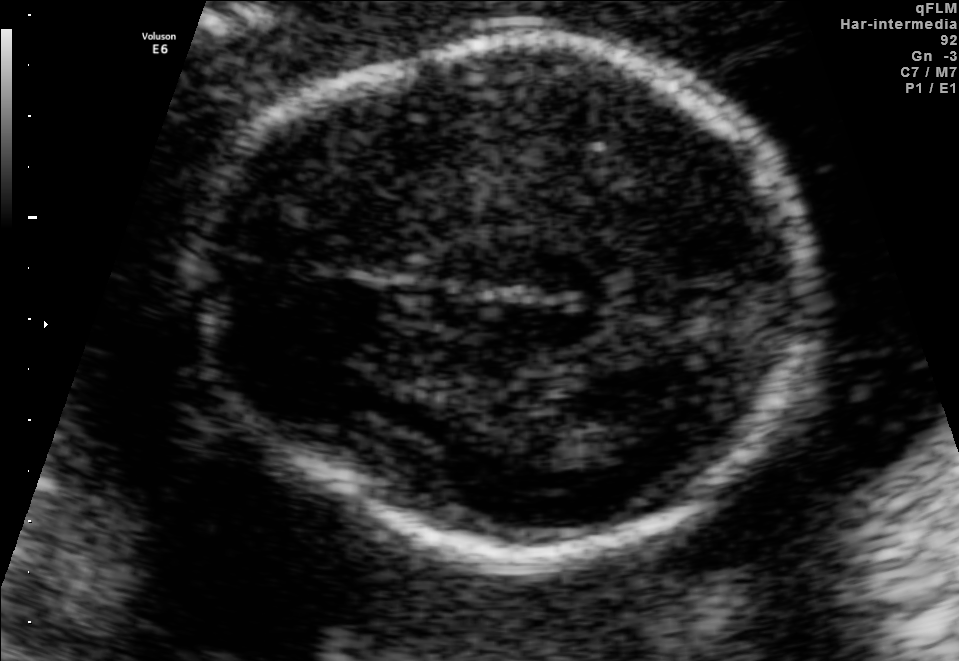
Fetal brain, trans-thalamic plane. Where is the lateral ventricle?

Lateral ventricle bounding box: [513,406,639,473]